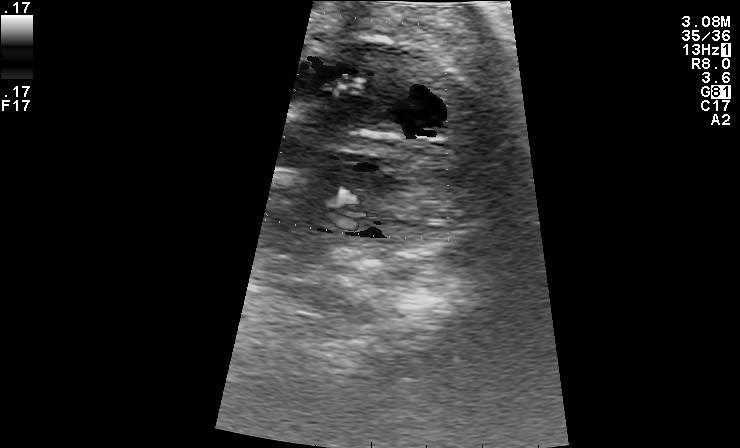
Identify the standard plane in this ultrasound image: fetal abdomen, fetal brain, fetal femur, fetal thorax, maternal cervix, or other. If it's fetal brain and one of the three standard brain planes (trans-thalamic, trans-cerebellum, trans-ventricular), name which.

Other